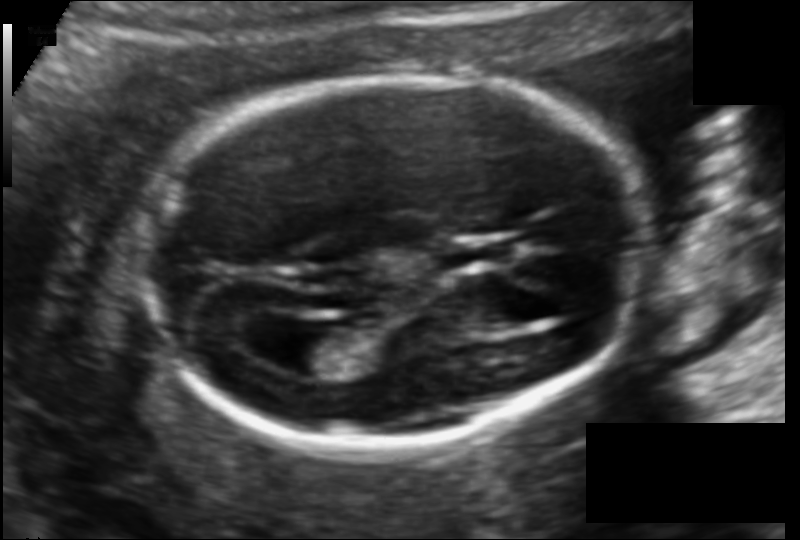
From this fetal ultrasound, estimate the head circumference (image width 91.5 mm).

Head circumference: 158.9 mm.